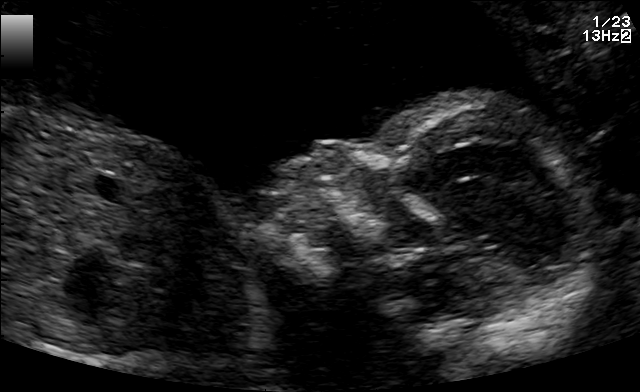
Classify this ultrasound image as one of these — fetal abdomen, fetal brain, fetal femur, fetal thorax, maternal cervix, or other. If it's fetal brain and one of the three standard brain planes (trans-thalamic, trans-cerebellum, trans-ventricular), name which.

Other